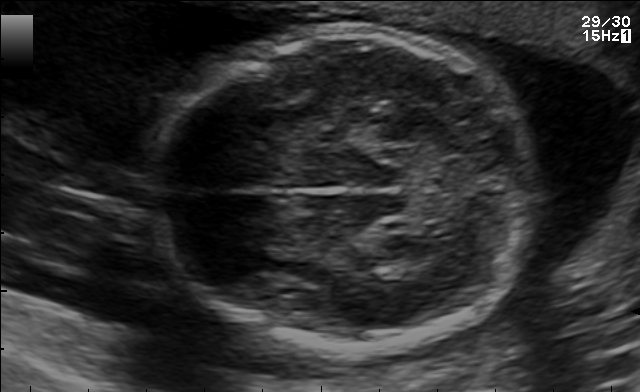
Classify this ultrasound image as one of these — fetal abdomen, fetal brain, fetal femur, fetal thorax, maternal cervix, or other. If it's fetal brain and one of the three standard brain planes (trans-thalamic, trans-cerebellum, trans-ventricular), name which.

Fetal brain (trans-thalamic plane)